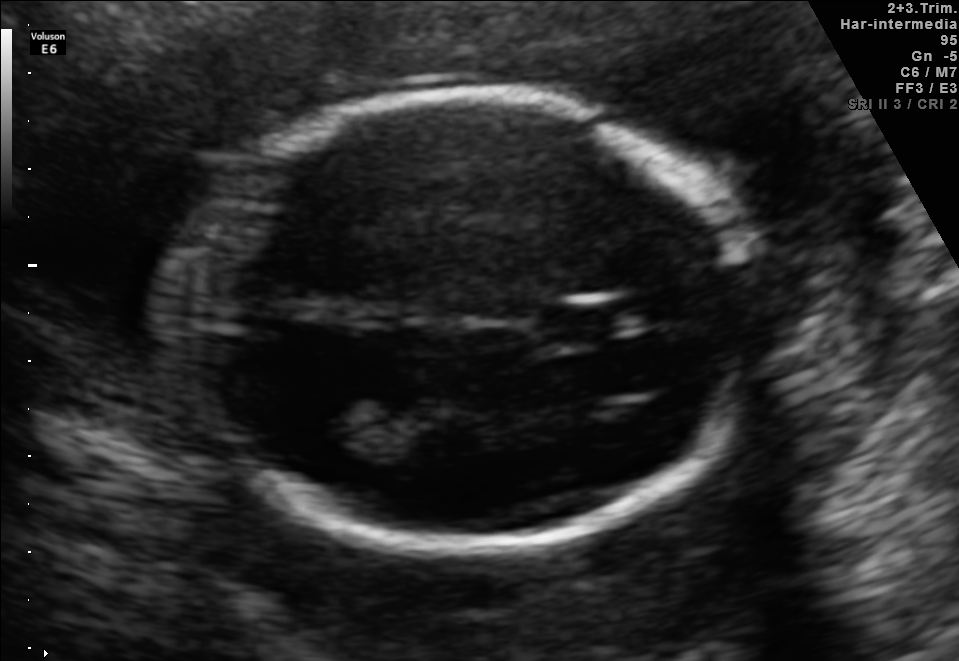
Fetal brain, trans-thalamic plane. Where is the cavum septum pellucidum?

CSP bounding box: [539,299,623,345]